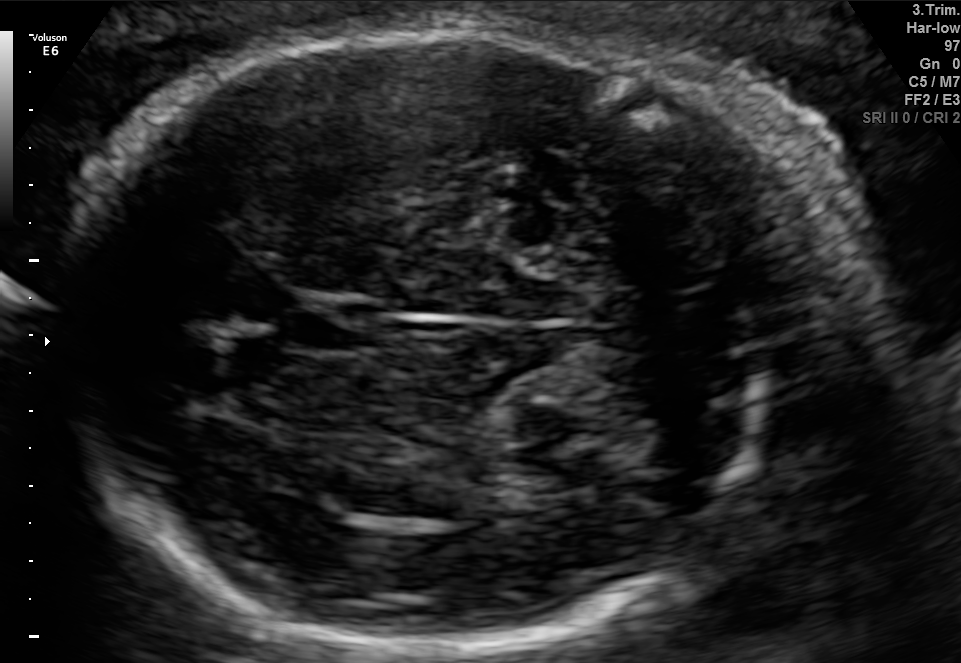
In this fetal brain, trans-cerebellum plane, give the bounding box of the cavum septum pellucidum.

[279,290,371,354]